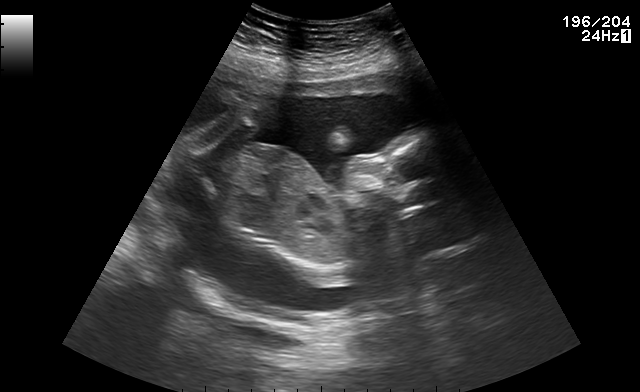
Identify the standard plane in this ultrasound image: fetal abdomen, fetal brain, fetal femur, fetal thorax, maternal cervix, or other. If it's fetal brain and one of the three standard brain planes (trans-thalamic, trans-cerebellum, trans-ventricular), name which.

Other